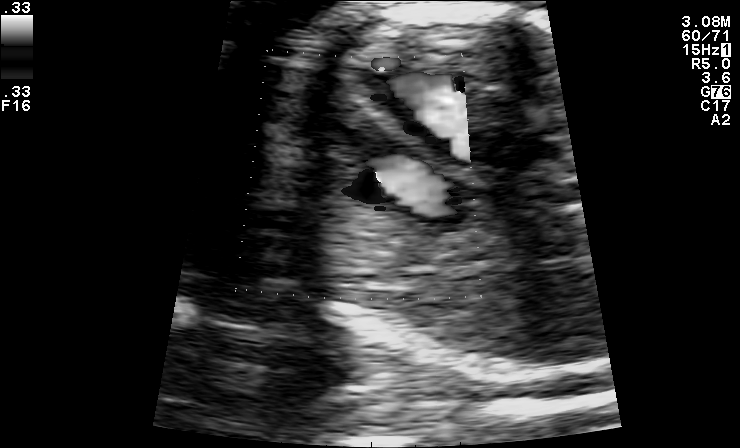
Identify the standard plane in this ultrasound image: fetal abdomen, fetal brain, fetal femur, fetal thorax, maternal cervix, or other. If it's fetal brain and one of the three standard brain planes (trans-thalamic, trans-cerebellum, trans-ventricular), name which.

Other